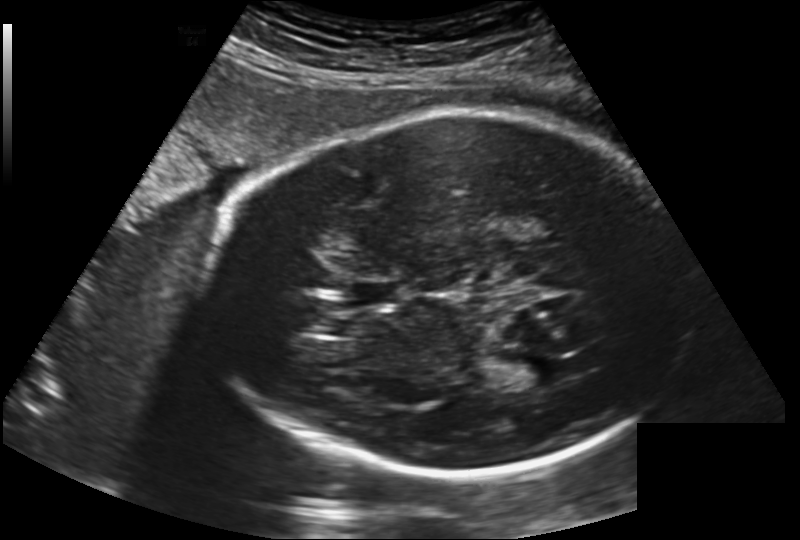
Fetal head ultrasound. Image width: 161.7 mm. Locate the lateral ventricle.

Lateral ventricle: [503,355,559,391]